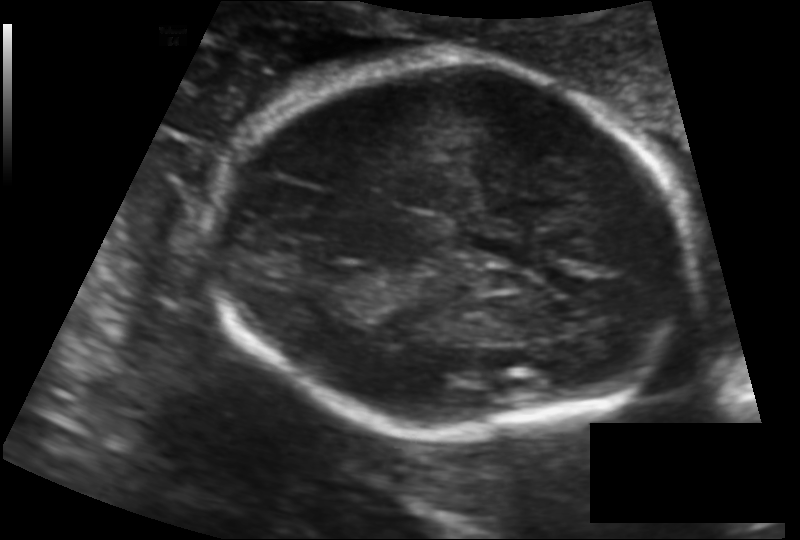
Fetal head ultrasound. Image width: 102.5 mm. Locate the fetal head and, if visible, the cavum septum pellucidum (CSP) and lateral ventricle (LV). Give bounding boxes as [x1,y1,x2,y2].

Head: [212,59,688,437]